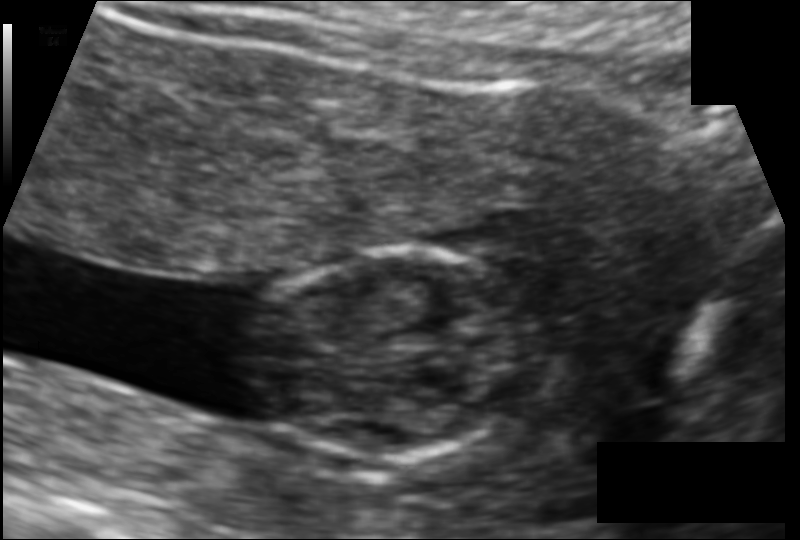
Estimate the fetal head circumference from this 2D ultrasound. Image width: 84.2 mm.

Head circumference: 86.4 mm.